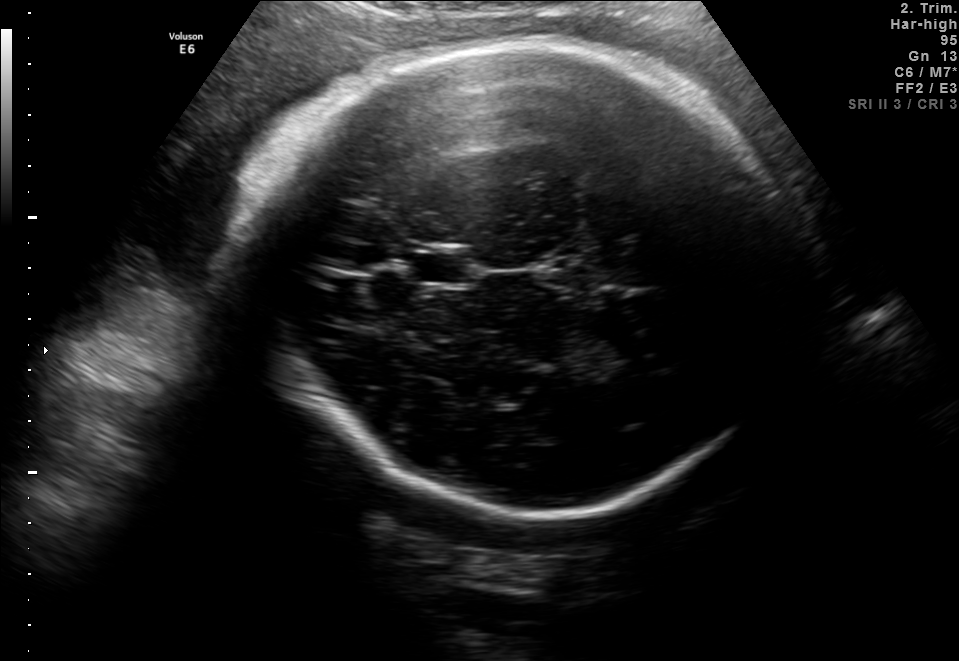
Fetal brain, trans-thalamic plane. Locate the fetal head and, if visible, the cavum septum pellucidum (CSP) and lateral ventricle (LV). Give bounding boxes as [x1,y1,x2,y2].

Head: [229,48,800,509]
CSP: [414,250,471,283]